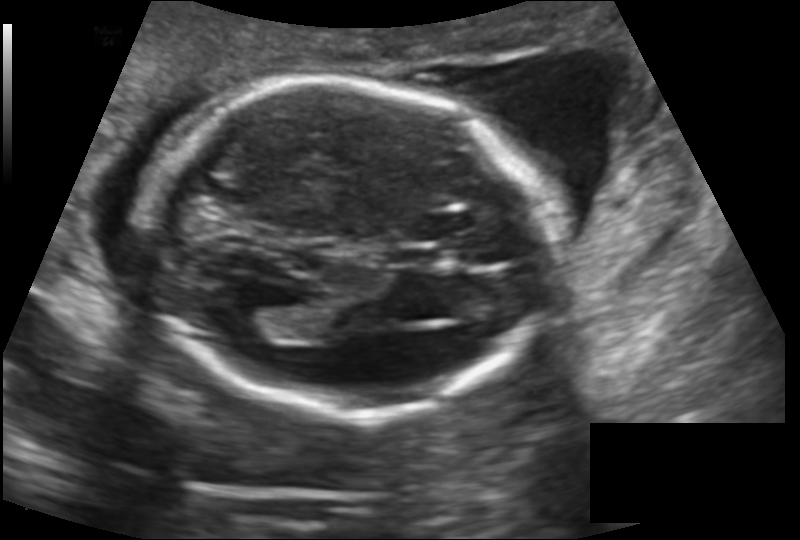
Estimate the fetal head circumference from this 2D ultrasound. Image width: 116.4 mm.

Head circumference: 175.0 mm.